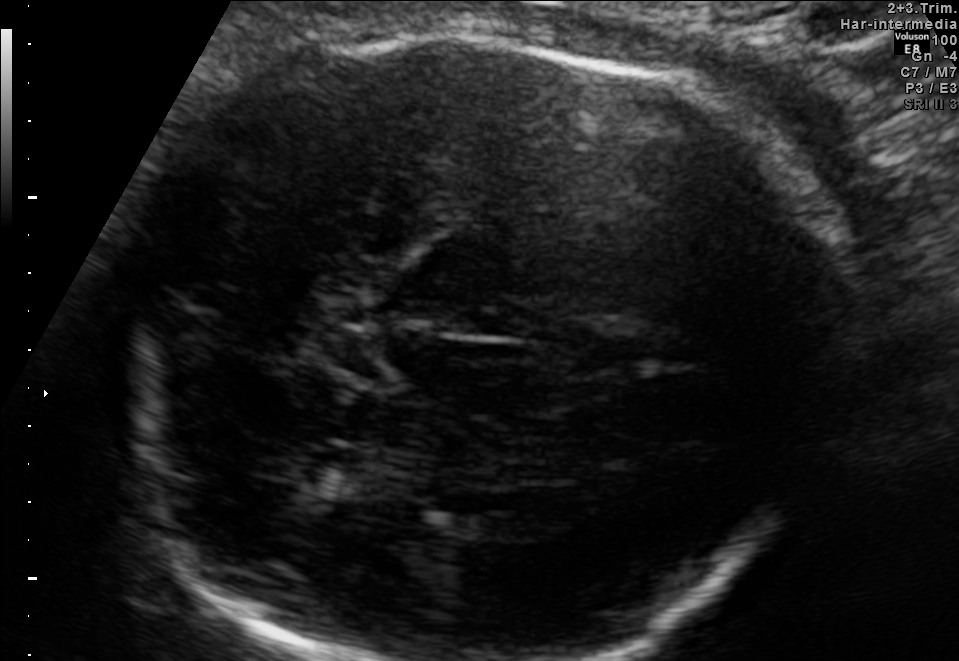
Fetal brain, trans-thalamic plane. Locate the fetal head and, if visible, the cavum septum pellucidum (CSP) and lateral ventricle (LV). Give bounding boxes as [x1,y1,x2,y2].

Head: [131,22,800,660]
Lateral ventricle: [276,434,379,498]